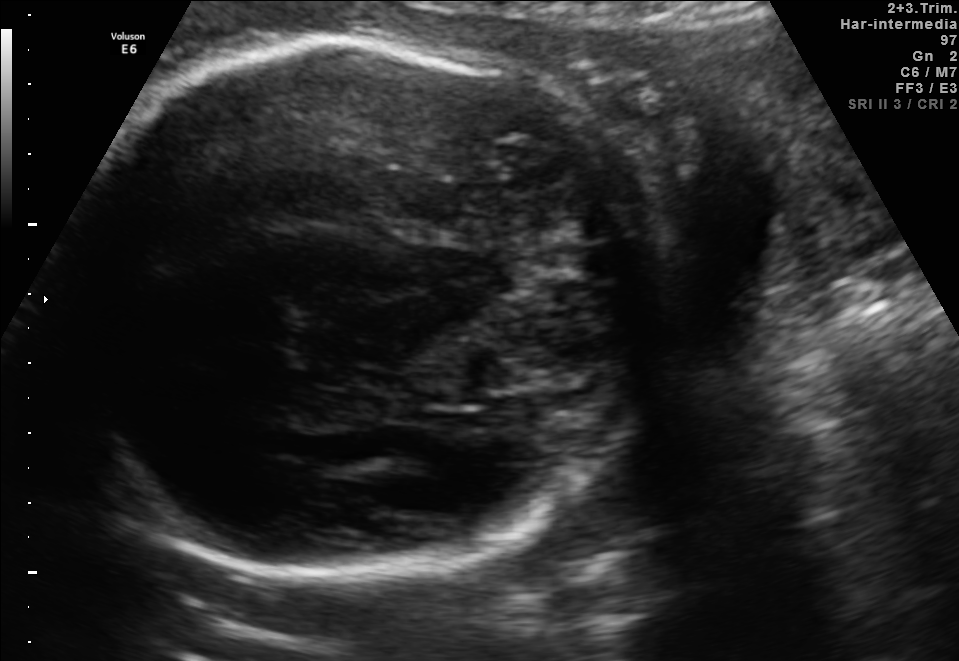
Fetal brain, trans-thalamic plane. Locate the fetal head and, if visible, the cavum septum pellucidum (CSP) and lateral ventricle (LV). Give bounding boxes as [x1,y1,x2,y2].

Head: [61,35,672,574]